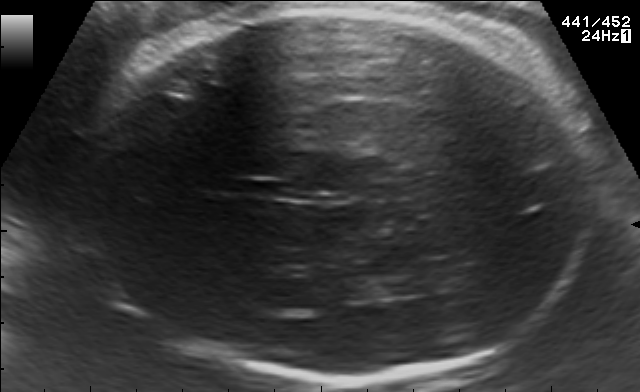
Fetal brain, trans-thalamic plane. Where is the fetal head?

Head bounding box: [72,7,591,377]